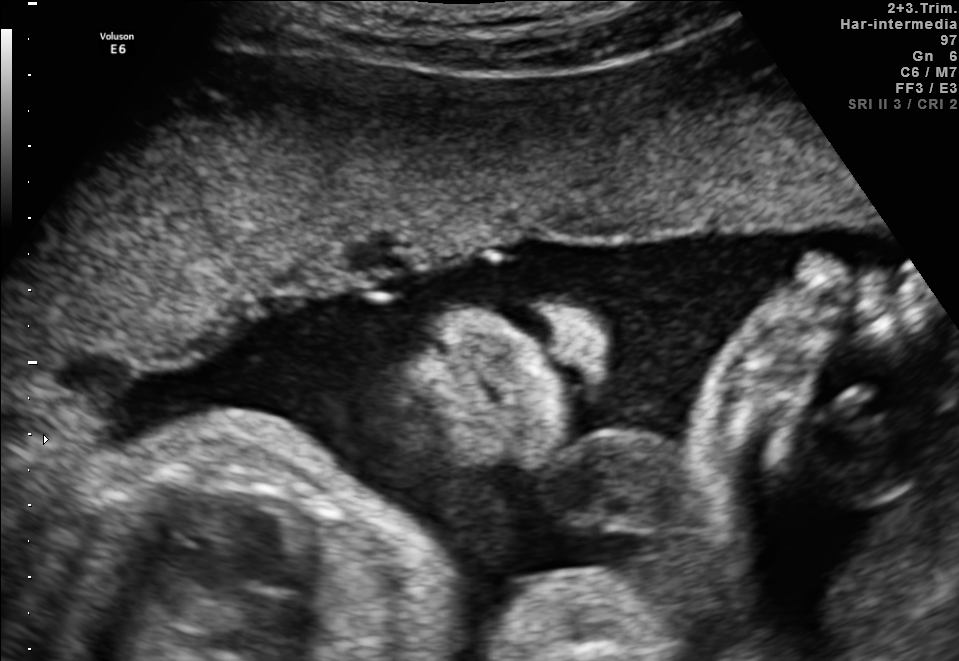
Identify the standard plane in this ultrasound image: fetal abdomen, fetal brain, fetal femur, fetal thorax, maternal cervix, or other. If it's fetal brain and one of the three standard brain planes (trans-thalamic, trans-cerebellum, trans-ventricular), name which.

Other